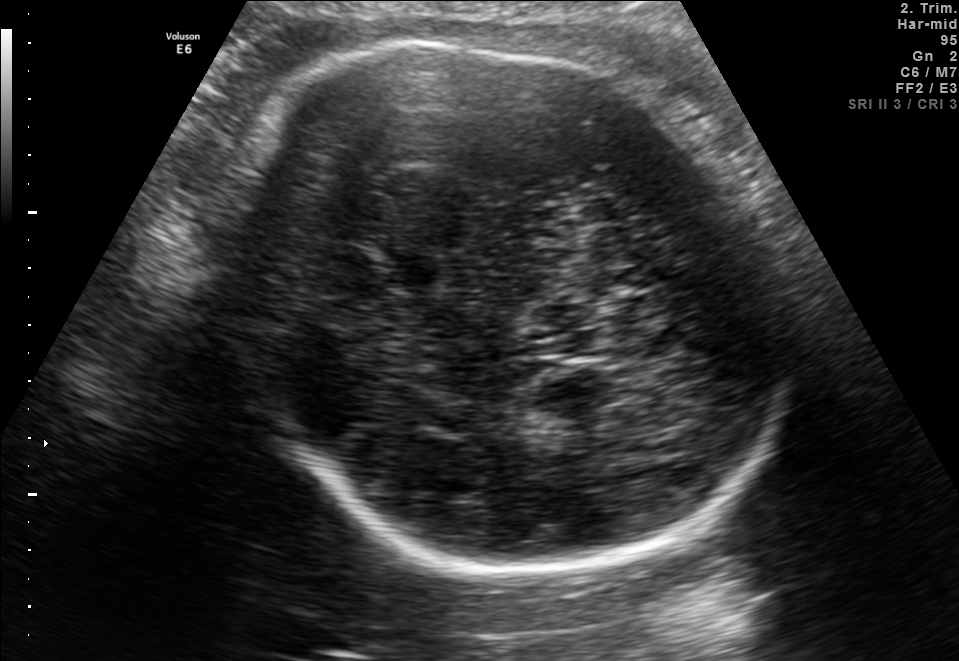
In this fetal brain, trans-thalamic plane, give bounding boxes for the head outline, cavum septum pellucidum (CSP), and lateral ventricle (LV), where visible.

Head: [219,31,778,576]
CSP: [370,242,450,296]